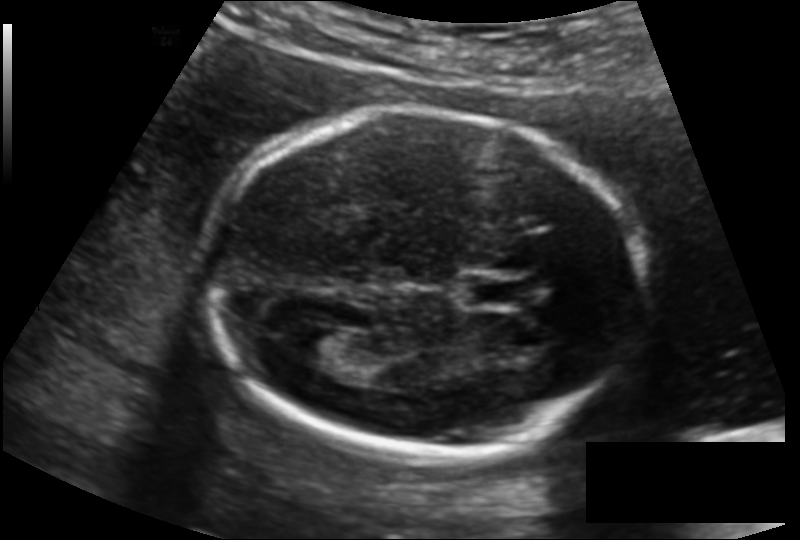
Fetal head ultrasound. Image width: 107.6 mm. Give [x1,y1,x2,y2] bounding boxes for each visible structure among: fetal head, CSP, LV.

Head: [198,112,639,454]
CSP: [467,278,533,307]
Lateral ventricle: [285,317,357,374]